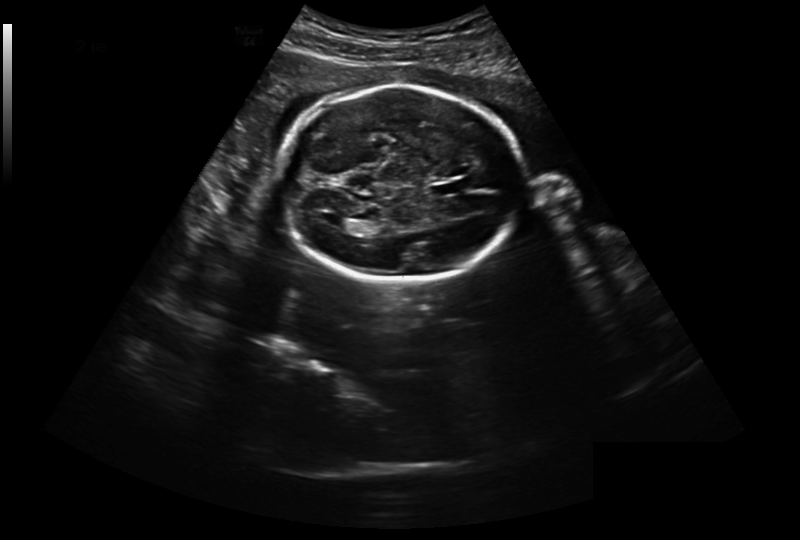
Fetal head ultrasound. Image width: 241.1 mm. Locate the lateral ventricle.

Lateral ventricle: [324,212,351,233]